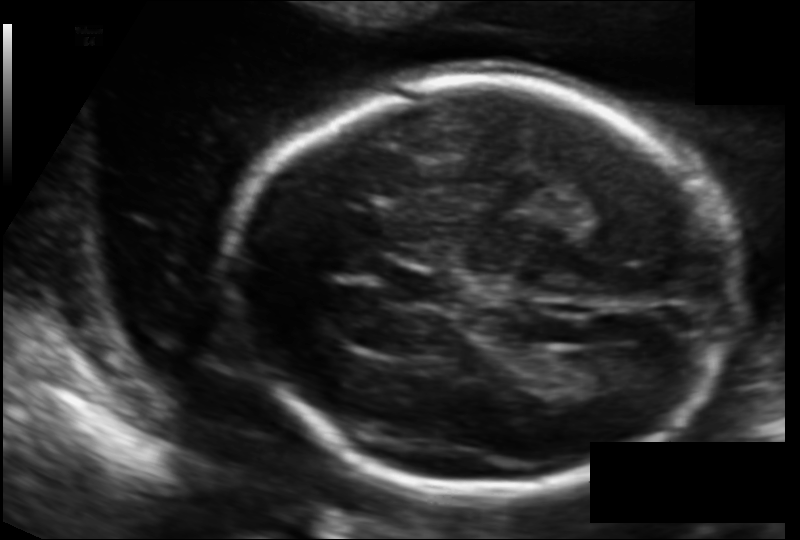
Fetal head ultrasound. Image width: 100.4 mm. Where is the cavum septum pellucidum?

CSP bounding box: [383,260,463,316]